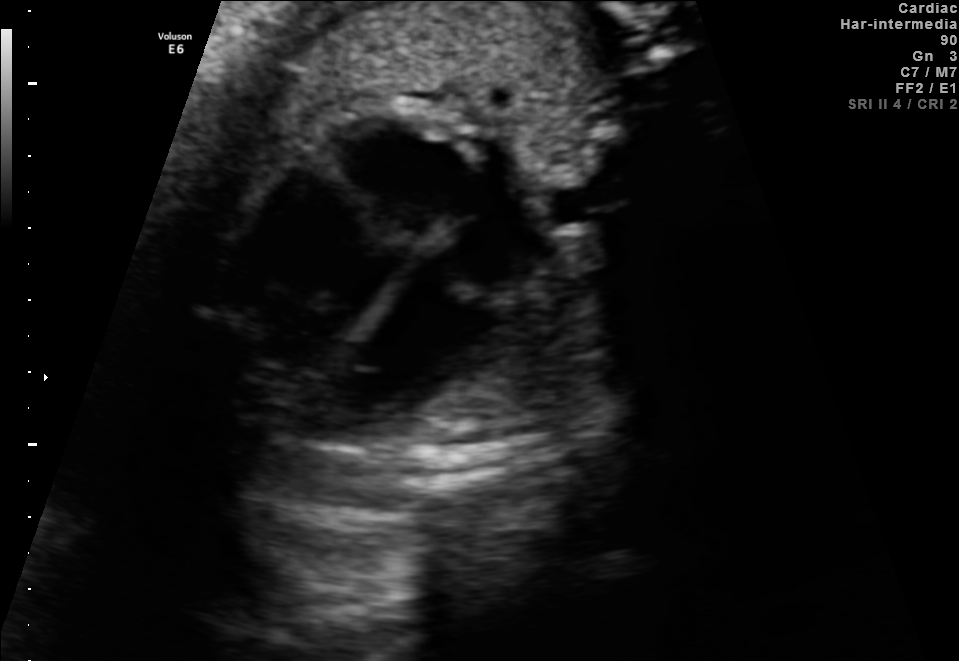
Which standard ultrasound plane is shown: fetal abdomen, fetal brain, fetal femur, fetal thorax, maternal cervix, or other? If it's fetal brain and one of the three standard brain planes (trans-thalamic, trans-cerebellum, trans-ventricular), name which.

Fetal thorax